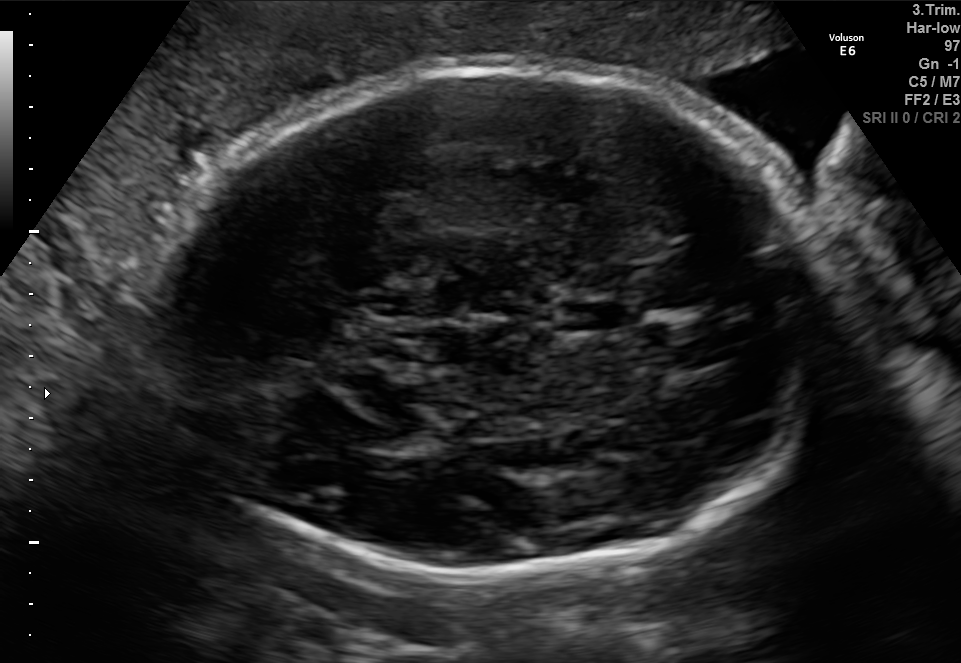
Fetal brain, trans-thalamic plane. Locate the fetal head.

Head: [154,60,827,575]